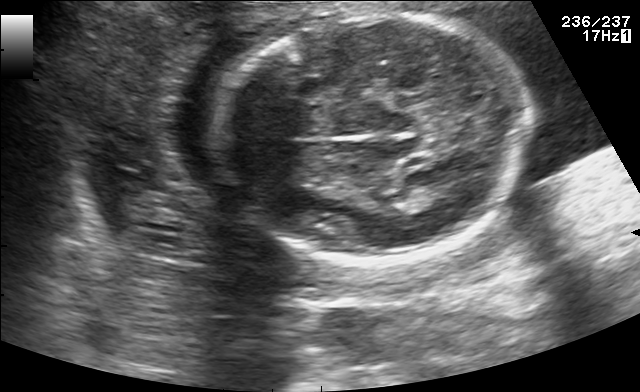
Fetal brain, trans-thalamic plane. Where is the lateral ventricle?

Lateral ventricle bounding box: [404,171,463,214]